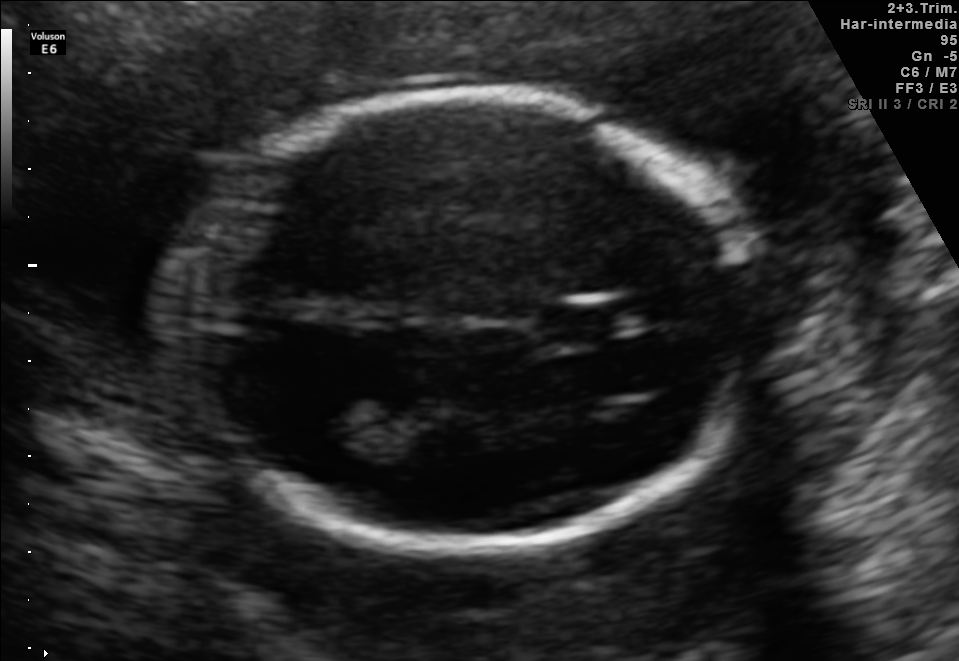
In this fetal brain, trans-thalamic plane, give bounding boxes for the head outline, cavum septum pellucidum (CSP), and lateral ventricle (LV), where visible.

Head: [180,93,757,556]
CSP: [539,299,623,345]